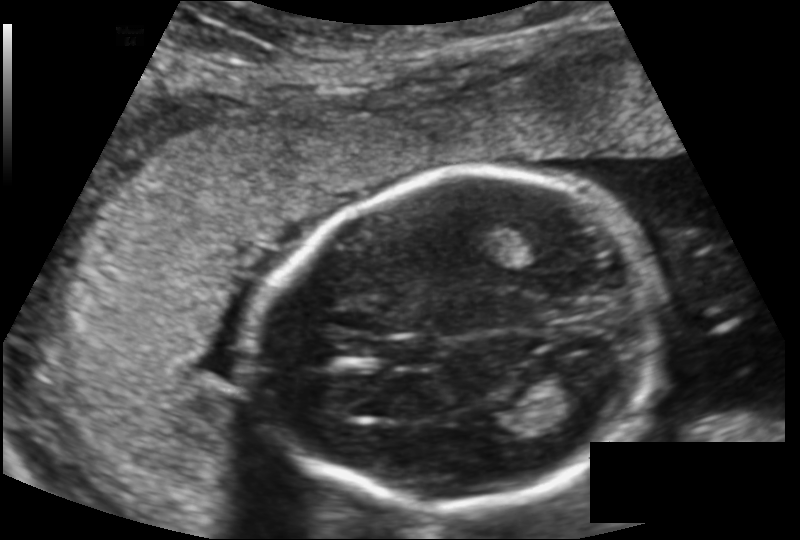
Fetal head ultrasound. Image width: 119.2 mm. Where is the lateral ventricle?

Lateral ventricle bounding box: [540,349,615,417]